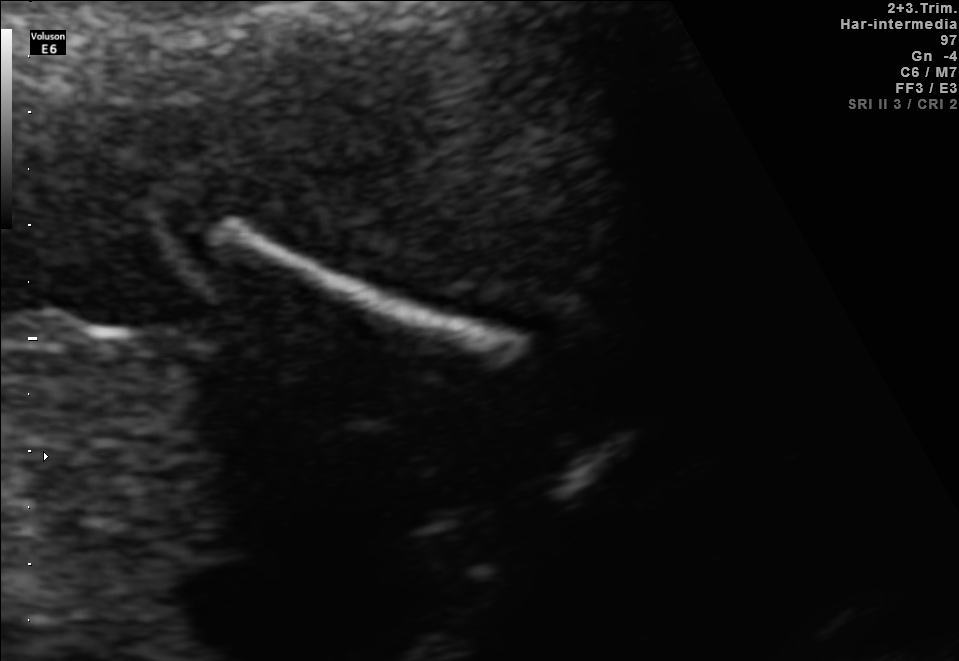
Classify this ultrasound image as one of these — fetal abdomen, fetal brain, fetal femur, fetal thorax, maternal cervix, or other. If it's fetal brain and one of the three standard brain planes (trans-thalamic, trans-cerebellum, trans-ventricular), name which.

Fetal femur